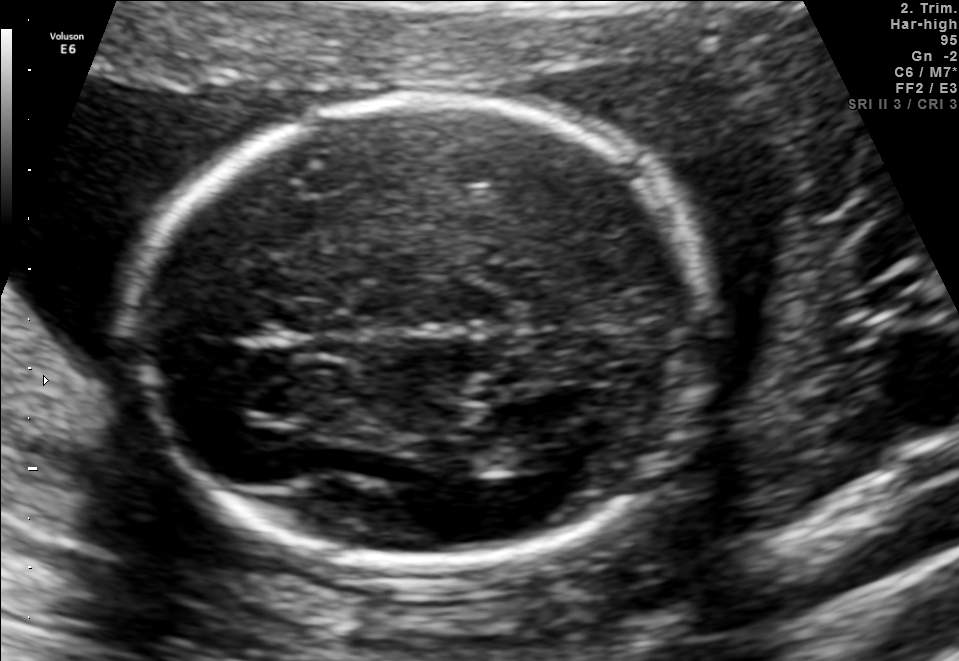
Fetal brain, trans-thalamic plane. Locate the fetal head and, if visible, the cavum septum pellucidum (CSP) and lateral ventricle (LV). Give bounding boxes as [x1,y1,x2,y2].

Head: [137,98,698,559]
Lateral ventricle: [471,431,565,478]